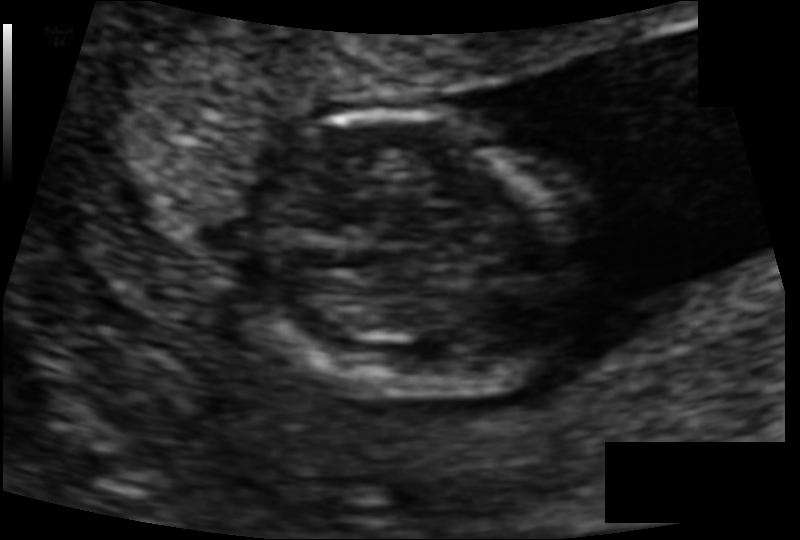
From this fetal ultrasound, estimate the head circumference (image width 62.1 mm).

Head circumference: 76.2 mm.